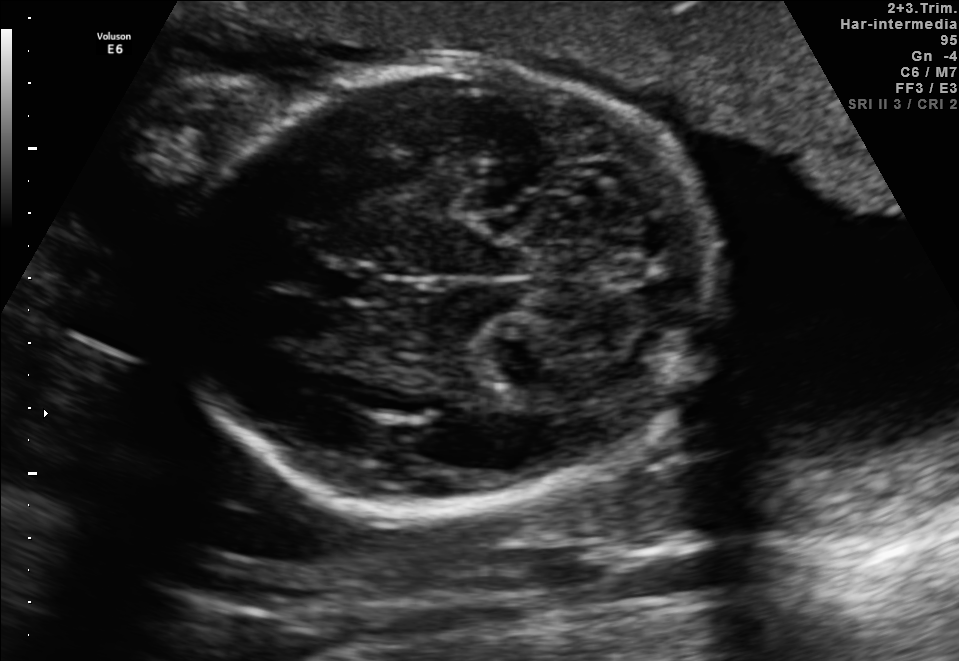
In this fetal brain, trans-cerebellum plane, give the bounding box of the fetal head.

[176,67,721,508]